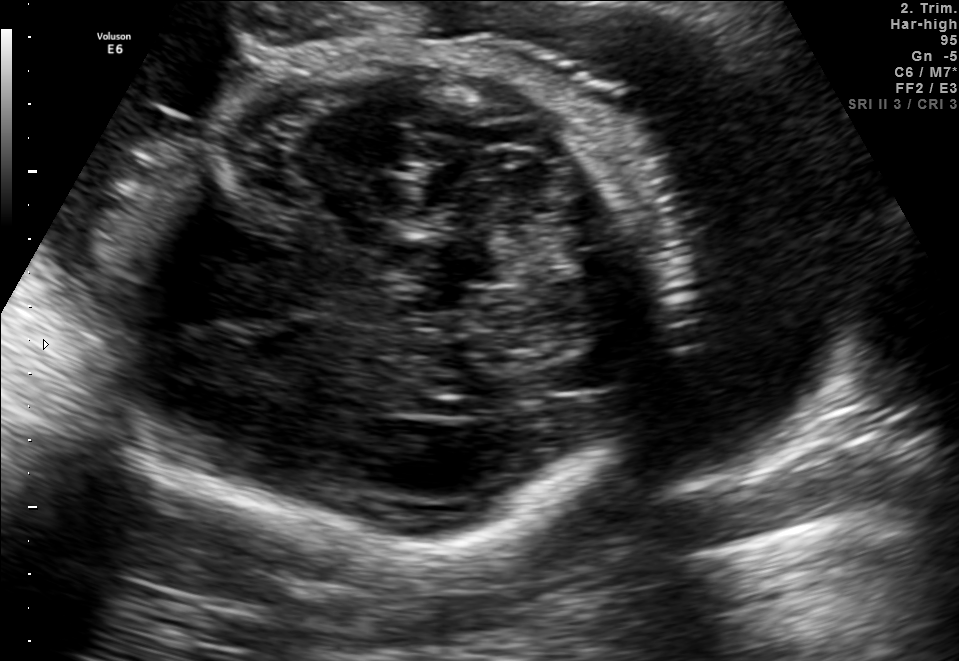
Which standard ultrasound plane is shown: fetal abdomen, fetal brain, fetal femur, fetal thorax, maternal cervix, or other? If it's fetal brain and one of the three standard brain planes (trans-thalamic, trans-cerebellum, trans-ventricular), name which.

Fetal brain